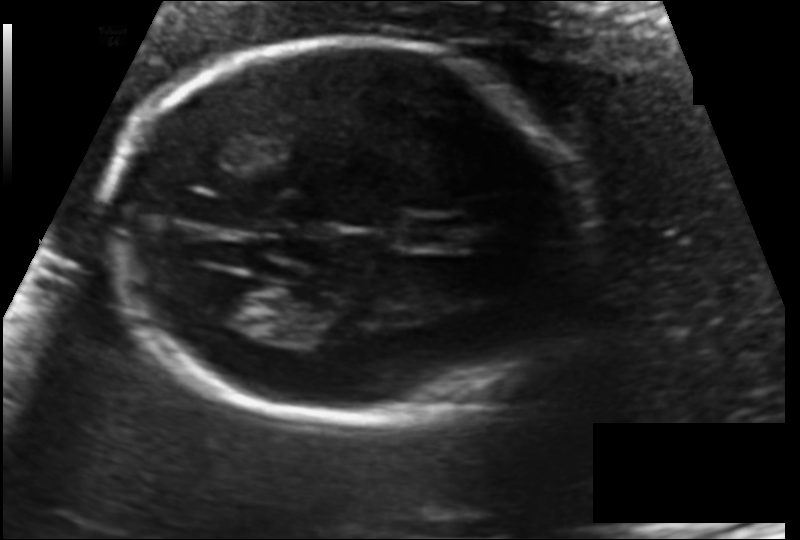
Fetal head ultrasound. Image width: 97.9 mm. Locate the fetal head.

Head: [109,39,577,421]